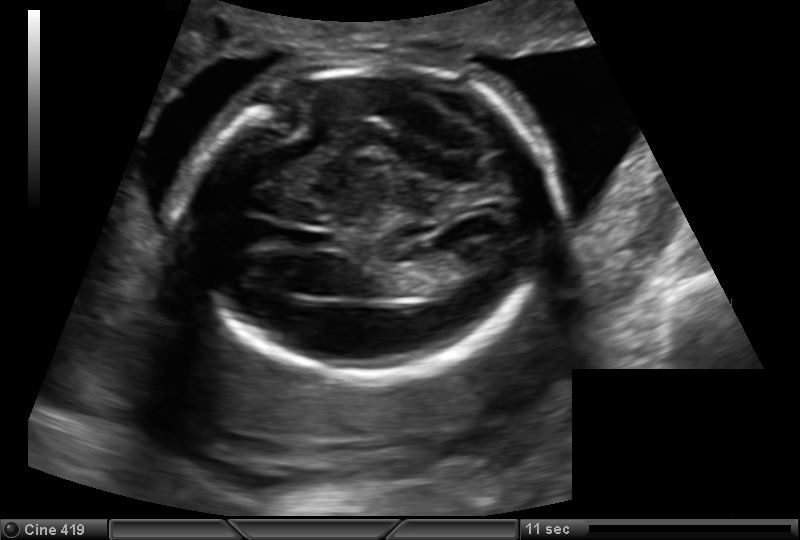
Estimate the fetal head circumference from this 2D ultrasound. Image width: 122.2 mm.

Head circumference: 170.7 mm.